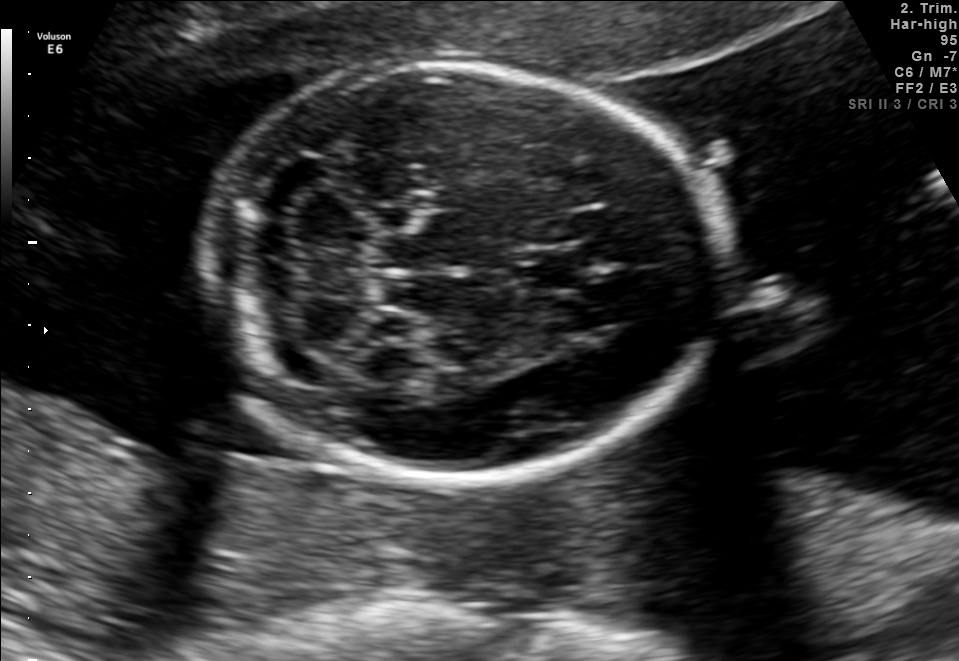
In this fetal brain, trans-cerebellum plane, give the bounding box of the cavum septum pellucidum.

[519,245,586,294]